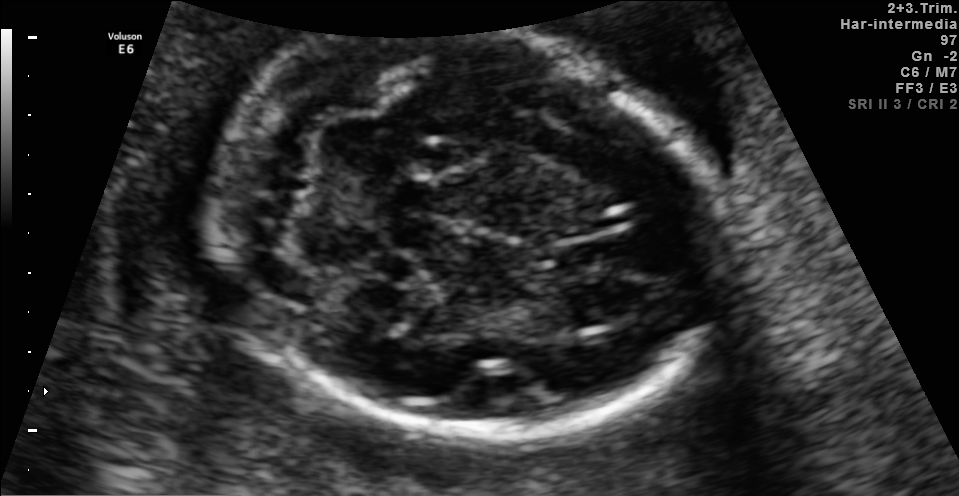
Fetal brain, trans-cerebellum plane. Where is the fetal head?

Head bounding box: [214,11,723,438]